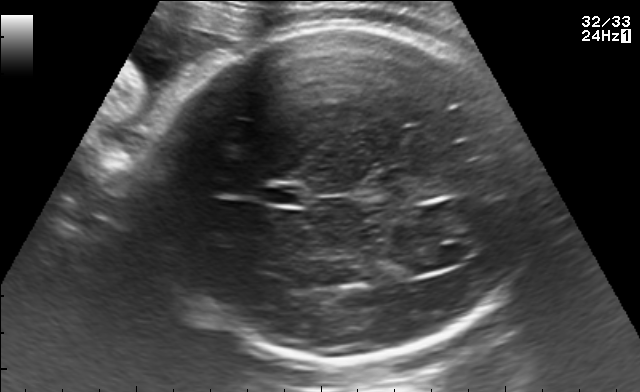
Fetal brain, trans-ventricular plane. Give [x1,y1,x2,y2] bounding boxes for each visible structure among: fetal head, CSP, LV.

Head: [143,21,537,370]
CSP: [269,186,303,204]
Lateral ventricle: [408,245,459,276]